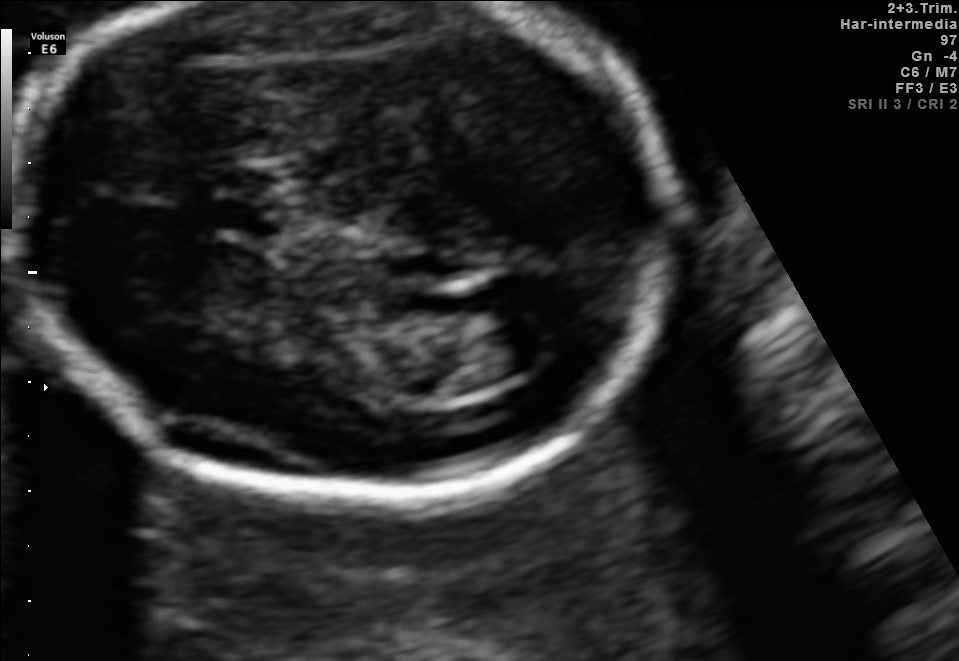
Fetal brain, trans-ventricular plane. Give [x1,y1,x2,y2] bounding boxes for each visible structure among: CSP, LV.

CSP: [214,199,276,238]
Lateral ventricle: [475,308,567,383]